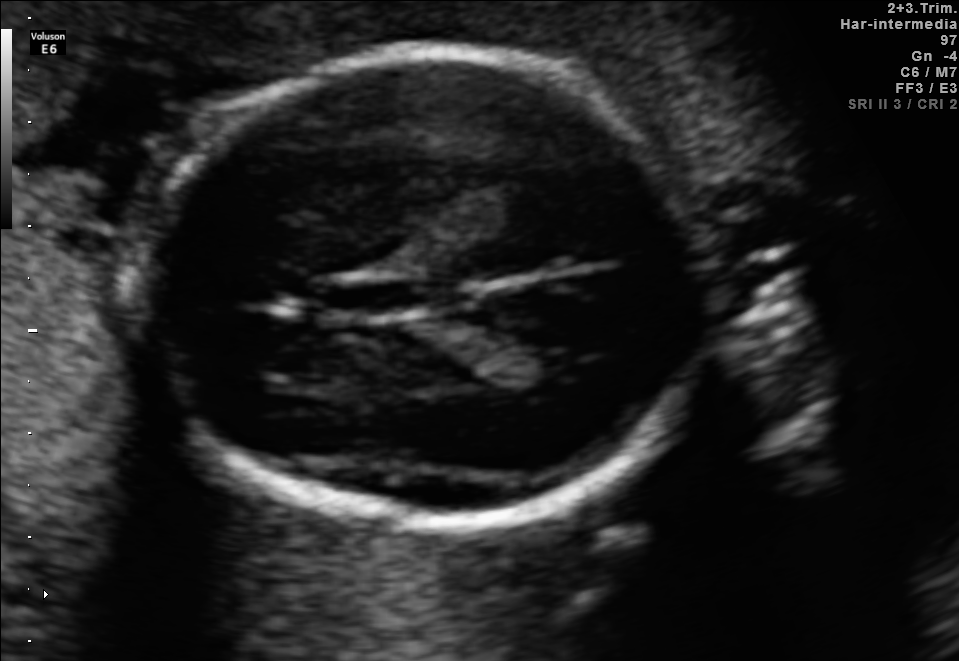
Identify the standard plane in this ultrasound image: fetal abdomen, fetal brain, fetal femur, fetal thorax, maternal cervix, or other. If it's fetal brain and one of the three standard brain planes (trans-thalamic, trans-cerebellum, trans-ventricular), name which.

Fetal brain (trans-thalamic plane)